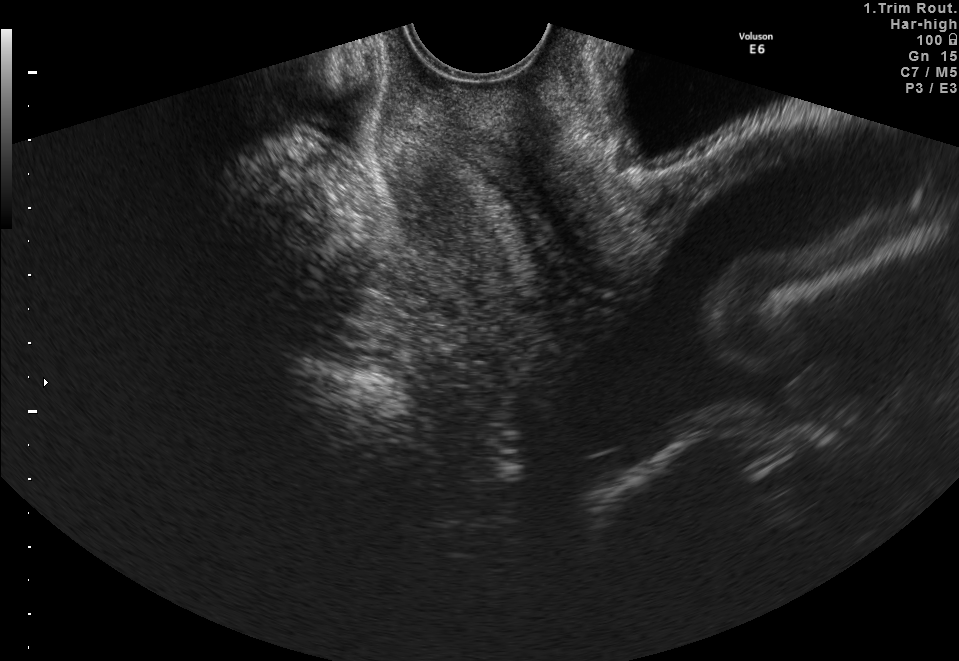
Identify the standard plane in this ultrasound image: fetal abdomen, fetal brain, fetal femur, fetal thorax, maternal cervix, or other. If it's fetal brain and one of the three standard brain planes (trans-thalamic, trans-cerebellum, trans-ventricular), name which.

Maternal cervix